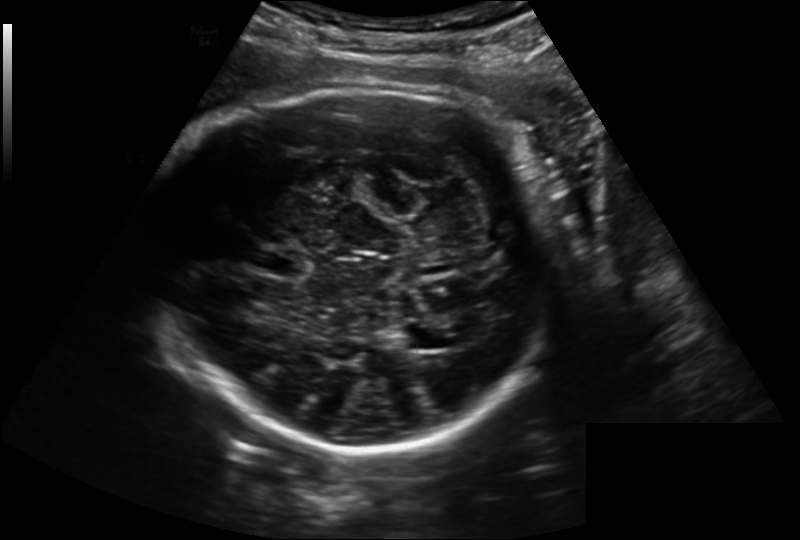
Fetal head ultrasound. Image width: 177.2 mm. Give [x1,y1,x2,y2] bounding boxes for each visible structure among: fetal head, CSP, LV.

Head: [148,80,554,447]
CSP: [251,245,312,284]
Lateral ventricle: [398,327,439,349]